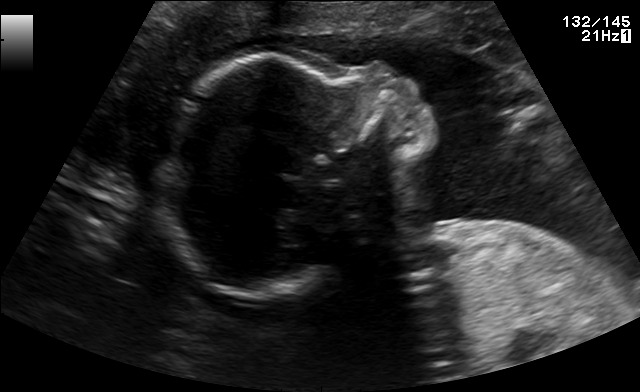
Classify this ultrasound image as one of these — fetal abdomen, fetal brain, fetal femur, fetal thorax, maternal cervix, or other. If it's fetal brain and one of the three standard brain planes (trans-thalamic, trans-cerebellum, trans-ventricular), name which.

Other